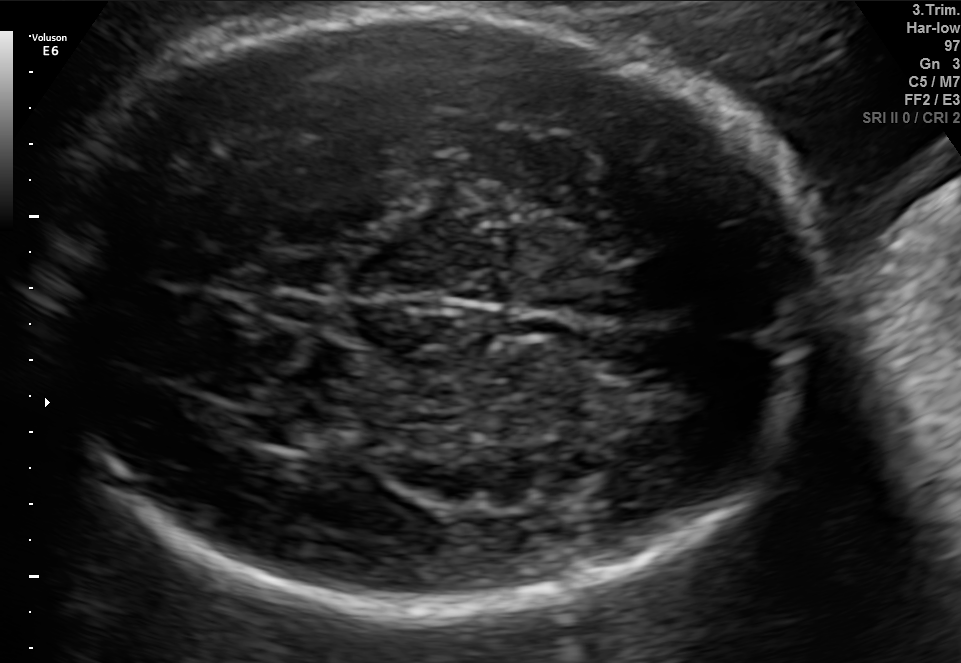
Fetal brain, trans-thalamic plane. Where is the fetal head?

Head bounding box: [44,13,817,616]